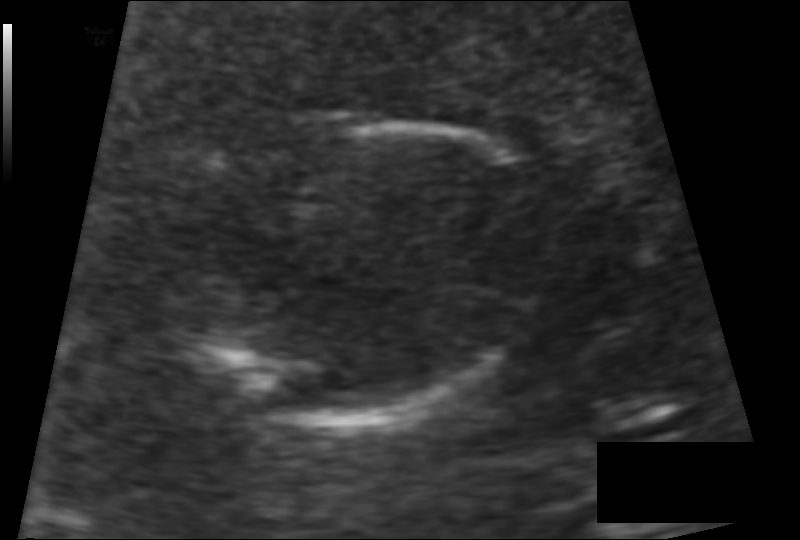
Fetal head ultrasound. Image width: 74.1 mm. Locate the fetal head.

Head: [185,120,545,426]